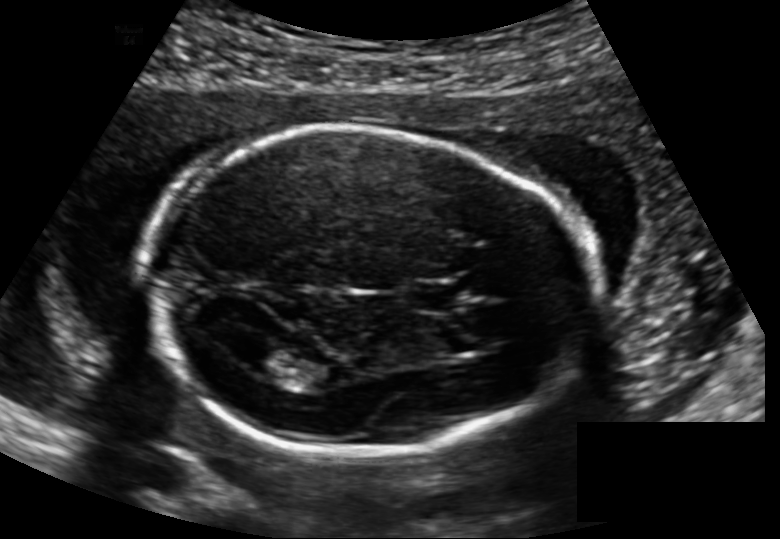
Fetal head ultrasound. Image width: 115.4 mm. Where is the lateral ventricle?

Lateral ventricle bounding box: [239,338,295,382]